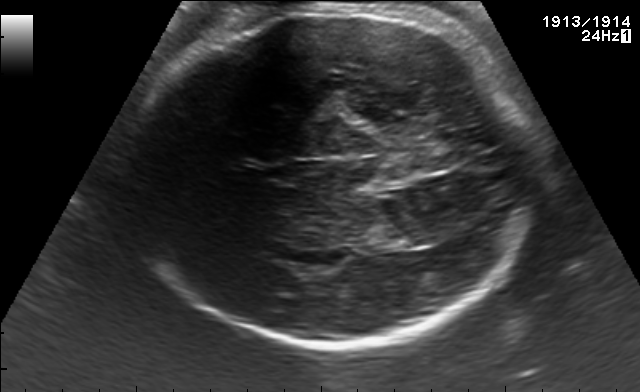
Fetal brain, trans-thalamic plane. Locate the fetal head and, if visible, the cavum septum pellucidum (CSP) and lateral ventricle (LV). Give bounding boxes as [x1,y1,x2,y2].

Head: [120,13,527,349]